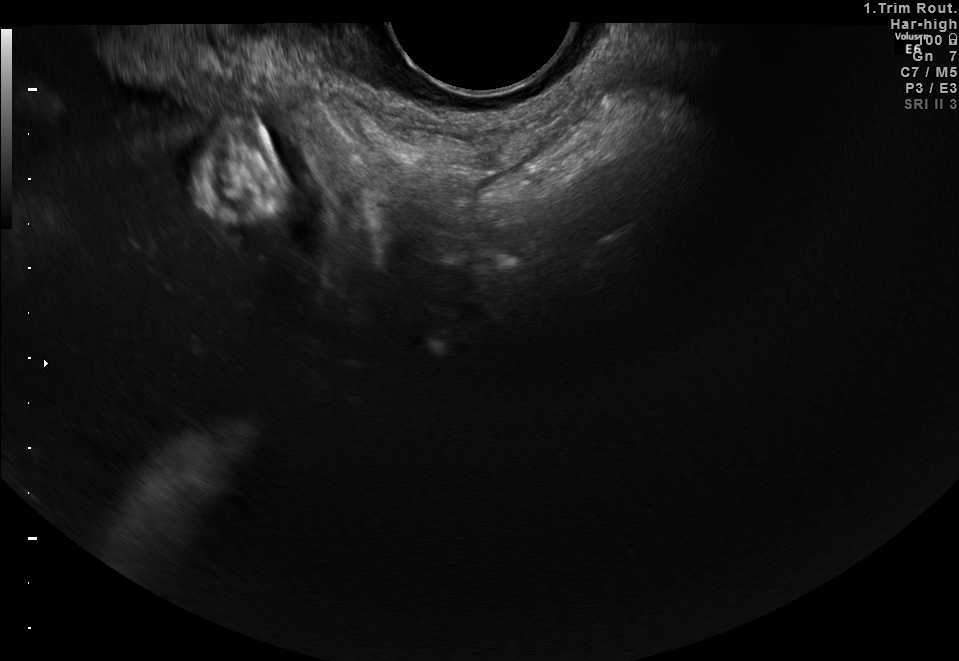
Identify the standard plane in this ultrasound image: fetal abdomen, fetal brain, fetal femur, fetal thorax, maternal cervix, or other. If it's fetal brain and one of the three standard brain planes (trans-thalamic, trans-cerebellum, trans-ventricular), name which.

Maternal cervix